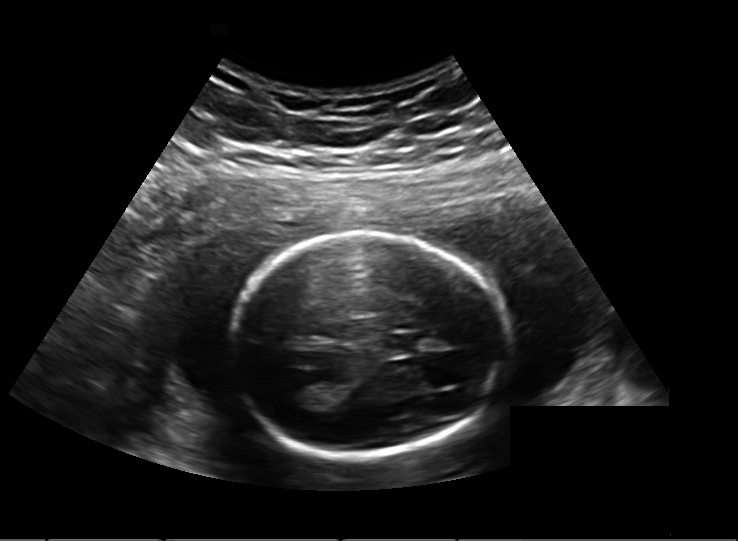
What is the fetal head circumference? Image width is 149.5 mm.

164.8 mm